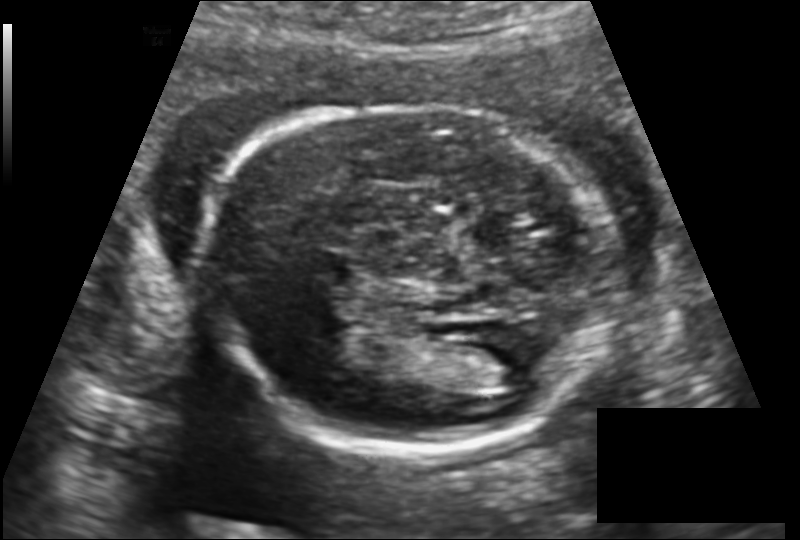
Fetal head ultrasound. Image width: 111.5 mm. Locate the fetal head and, if visible, the cavum septum pellucidum (CSP) and lateral ventricle (LV). Give bounding boxes as [x1,y1,x2,y2].

Head: [204,105,616,452]